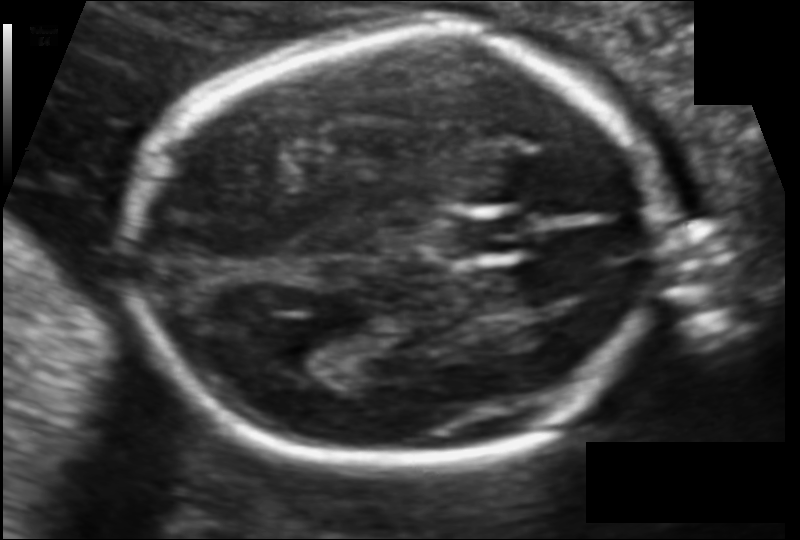
In this fetal head ultrasound, give the bounding box of the fetal head. Image width: 84.9 mm.

[132,37,670,467]